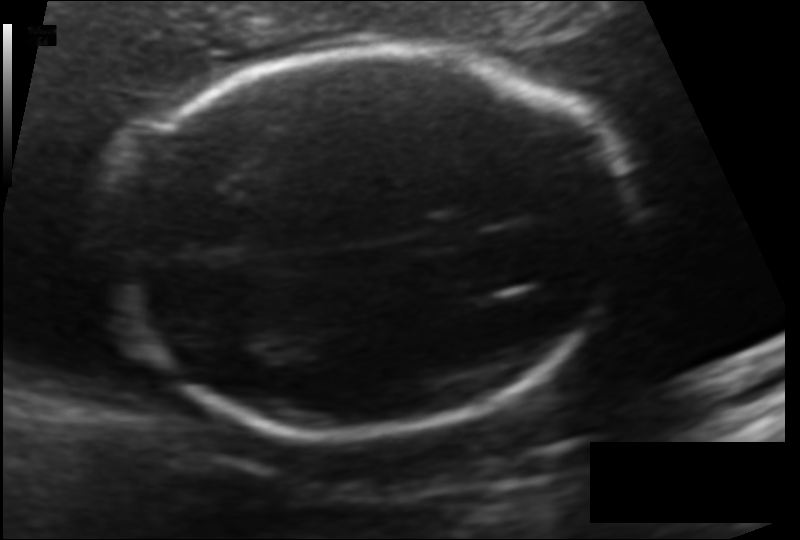
In this fetal head ultrasound, give the bounding box of the fetal head. Image width: 97.8 mm.

[109,47,631,431]